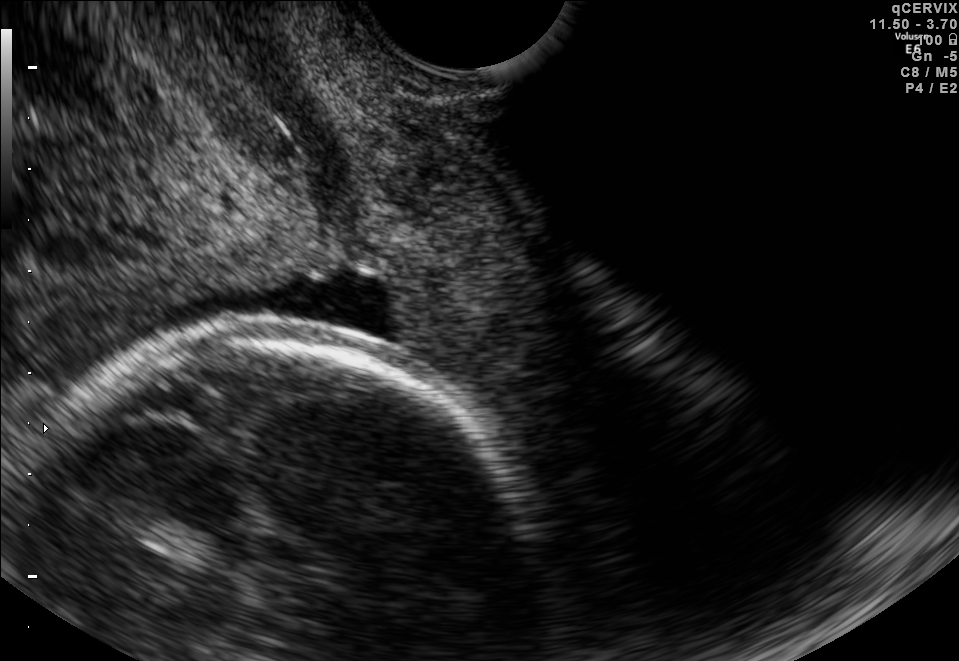
Identify the standard plane in this ultrasound image: fetal abdomen, fetal brain, fetal femur, fetal thorax, maternal cervix, or other. If it's fetal brain and one of the three standard brain planes (trans-thalamic, trans-cerebellum, trans-ventricular), name which.

Maternal cervix